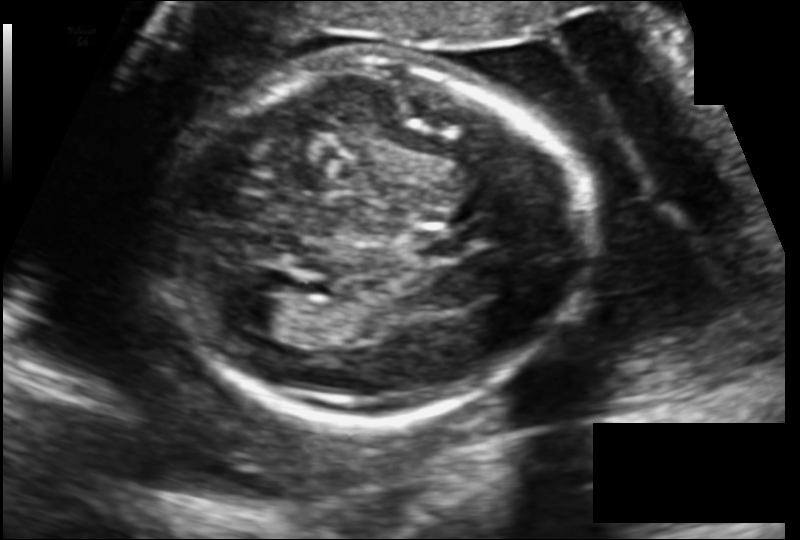
In this fetal head ultrasound, give the bounding box of the fetal head. Image width: 110.0 mm.

[167,60,581,423]